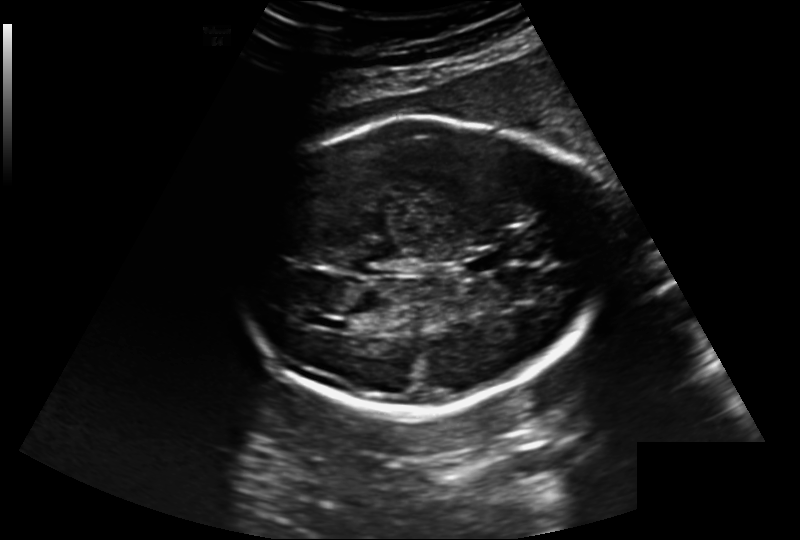
Estimate the fetal head circumference from this 2D ultrasound. Image width: 175.6 mm.

Head circumference: 241.7 mm.